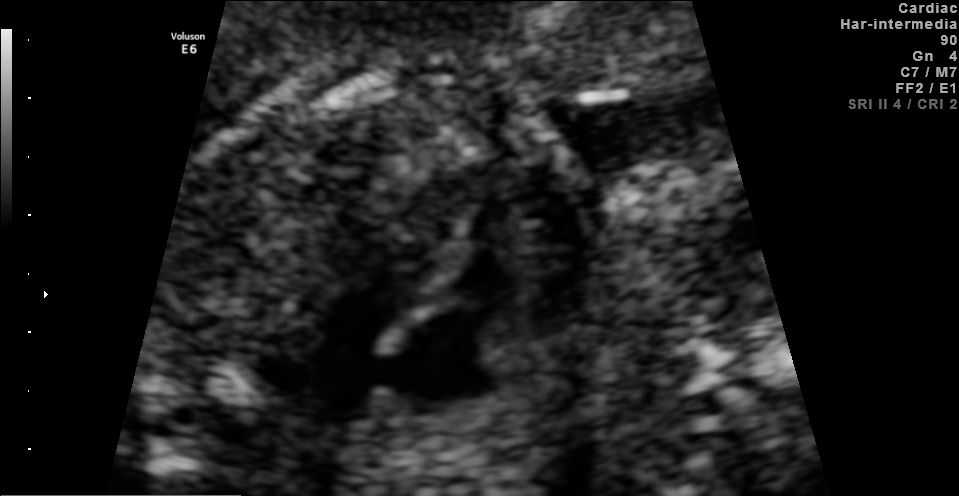
Which standard ultrasound plane is shown: fetal abdomen, fetal brain, fetal femur, fetal thorax, maternal cervix, or other? If it's fetal brain and one of the three standard brain planes (trans-thalamic, trans-cerebellum, trans-ventricular), name which.

Fetal thorax